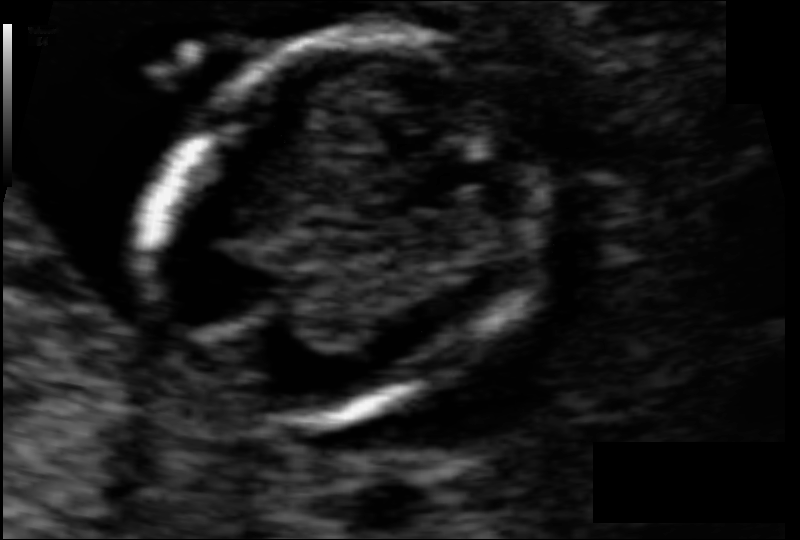
What is the fetal head circumference? Image width is 48.5 mm.

79.0 mm